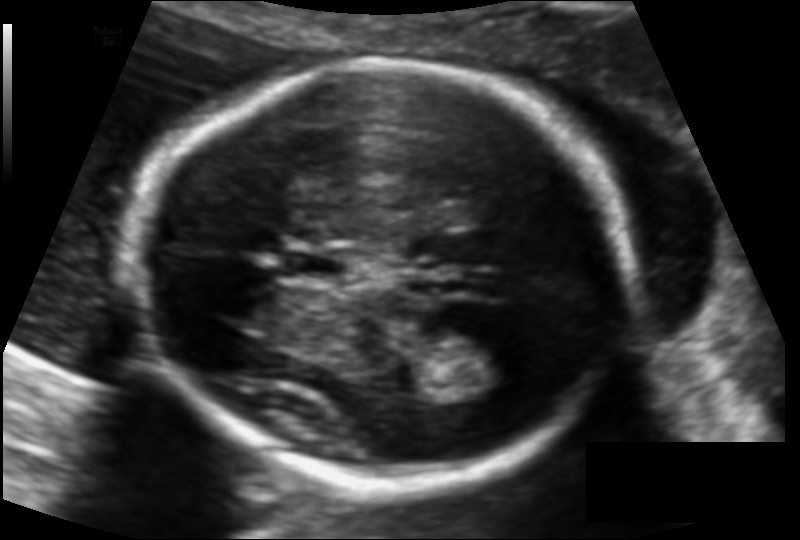
Measure the fetal head circumference shown in this ultrasound image. Image width: 90.8 mm.

Head circumference: 171.2 mm.